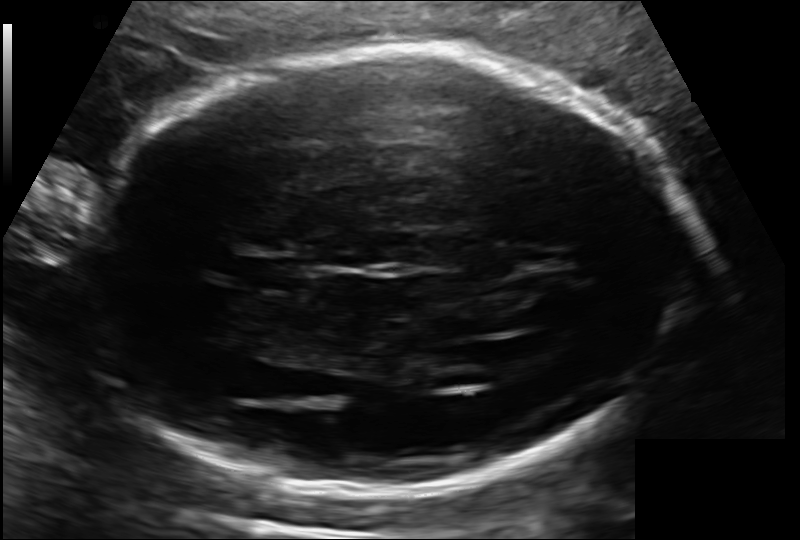
Fetal head ultrasound. Image width: 114.4 mm. Locate the cavum septum pellucidum.

CSP: [235,252,306,294]